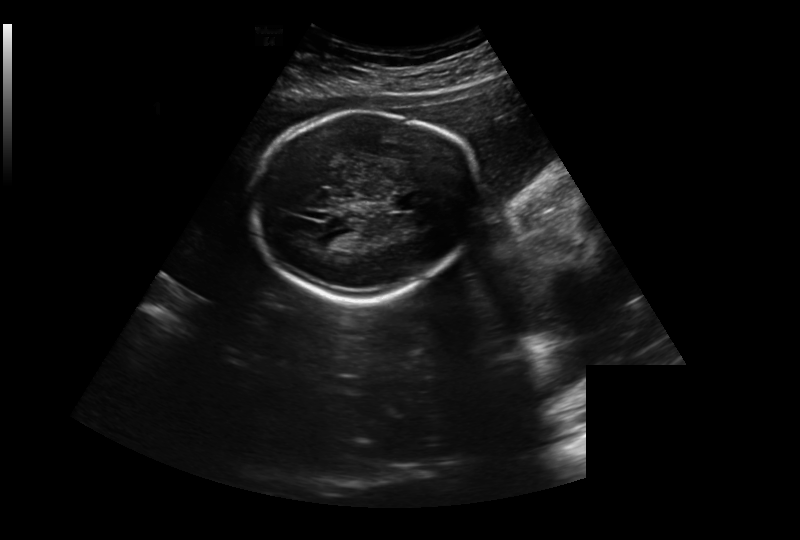
Fetal head ultrasound. Image width: 260.8 mm. Give [x1,y1,x2,y2] bounding boxes for each visible structure among: fetal head, CSP, LV.

Head: [253,110,479,301]
CSP: [390,192,425,212]
Lateral ventricle: [316,231,354,249]